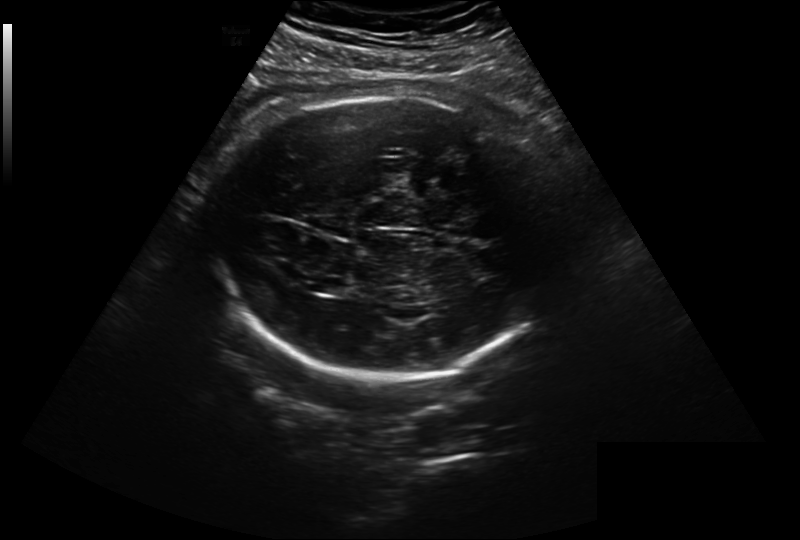
Fetal head ultrasound. Image width: 239.2 mm. Locate the fetal head and, if visible, the cavum septum pellucidum (CSP) and lateral ventricle (LV). Give bounding boxes as [x1,y1,x2,y2].

Head: [217,95,553,383]
Lateral ventricle: [314,276,352,296]